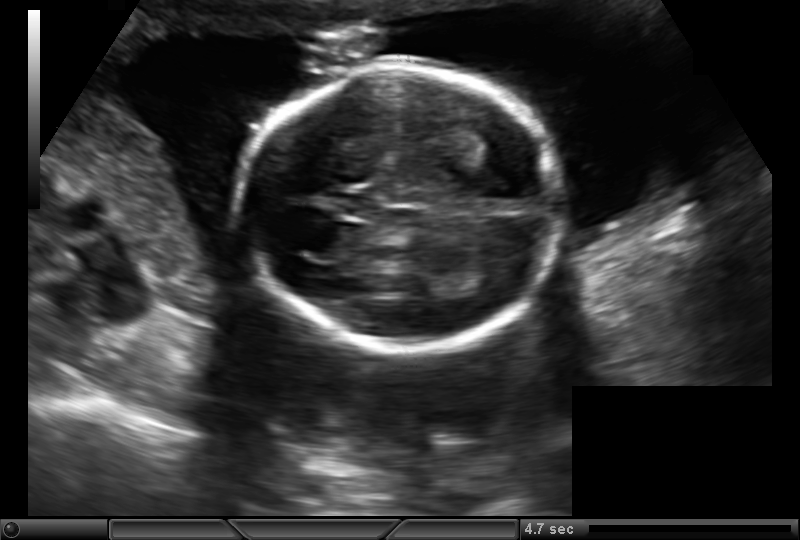
Fetal head ultrasound. Image width: 129.0 mm. Locate the fetal head and, if visible, the cavum septum pellucidum (CSP) and lateral ventricle (LV). Give bounding boxes as [x1,y1,x2,y2].

Head: [241,65,557,350]